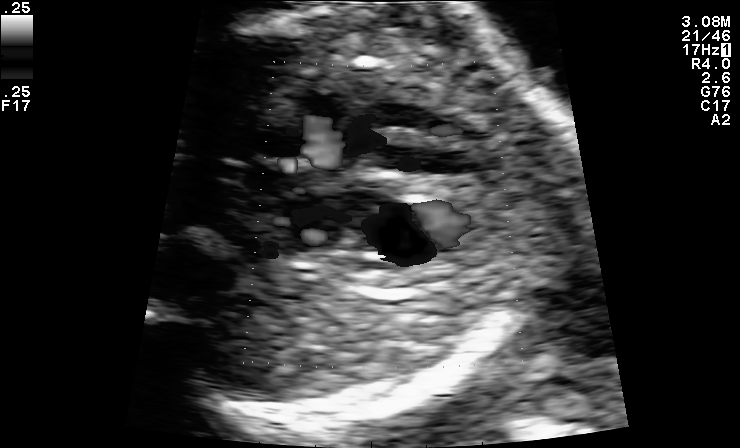
Identify the standard plane in this ultrasound image: fetal abdomen, fetal brain, fetal femur, fetal thorax, maternal cervix, or other. If it's fetal brain and one of the three standard brain planes (trans-thalamic, trans-cerebellum, trans-ventricular), name which.

Other